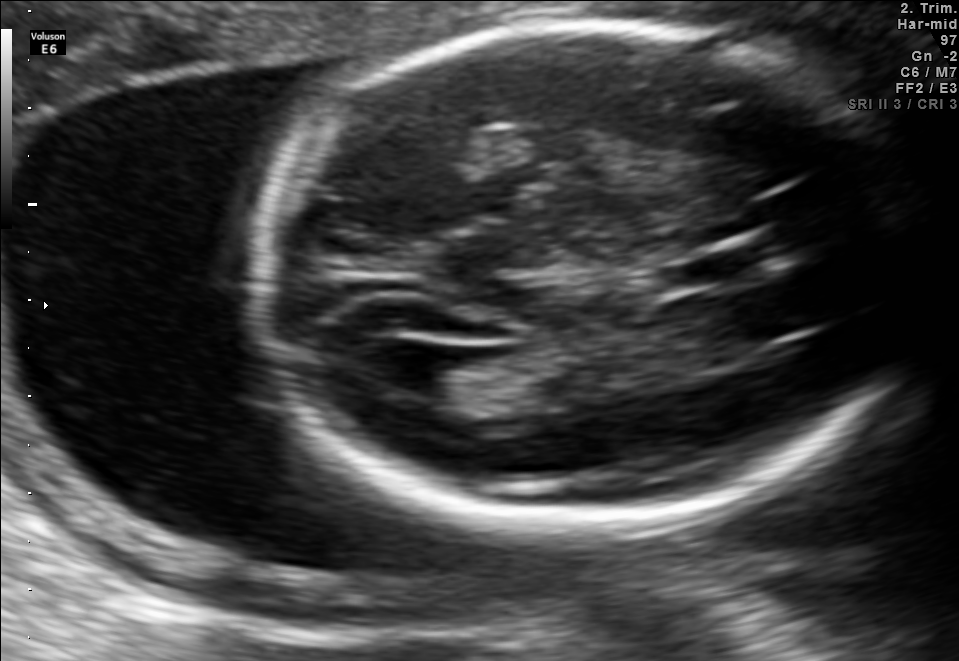
Fetal brain, trans-ventricular plane. Where is the cavum septum pellucidum?

CSP bounding box: [661,244,752,298]